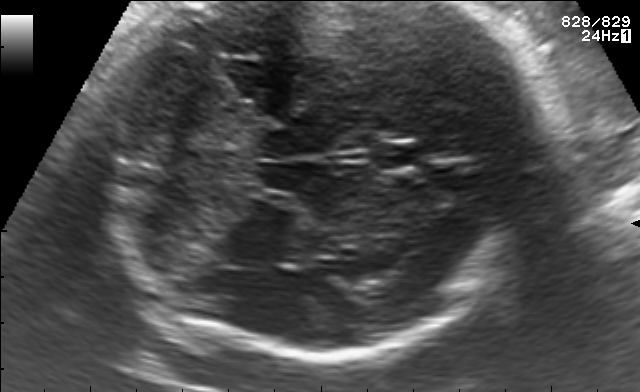
Fetal brain, trans-cerebellum plane. Where is the cavum septum pellucidum?

CSP bounding box: [372,140,420,171]